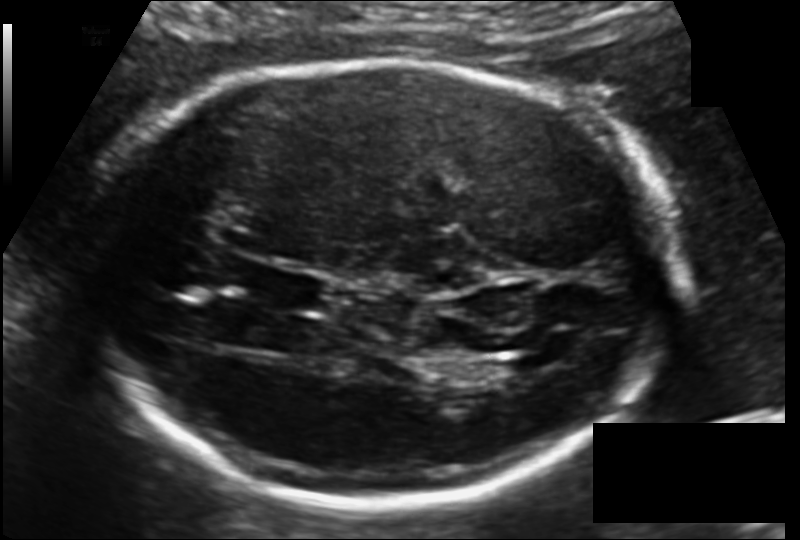
Fetal head ultrasound. Image width: 107.8 mm. Give [x1,y1,x2,y2] bounding boxes for each visible structure among: fetal head, CSP, LV.

Head: [84,59,674,511]
CSP: [254,264,326,315]
Lateral ventricle: [499,348,555,380]